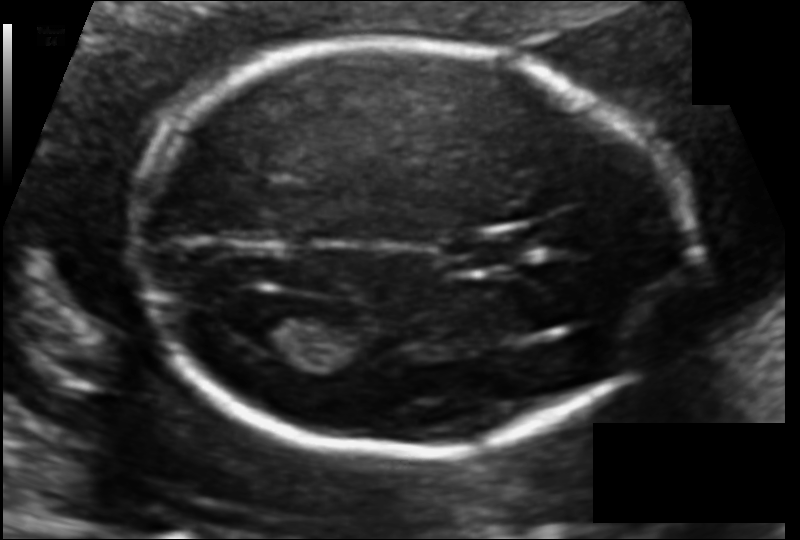
From this fetal ultrasound, estimate the head circumference (image width 84.8 mm).

Head circumference: 166.4 mm.